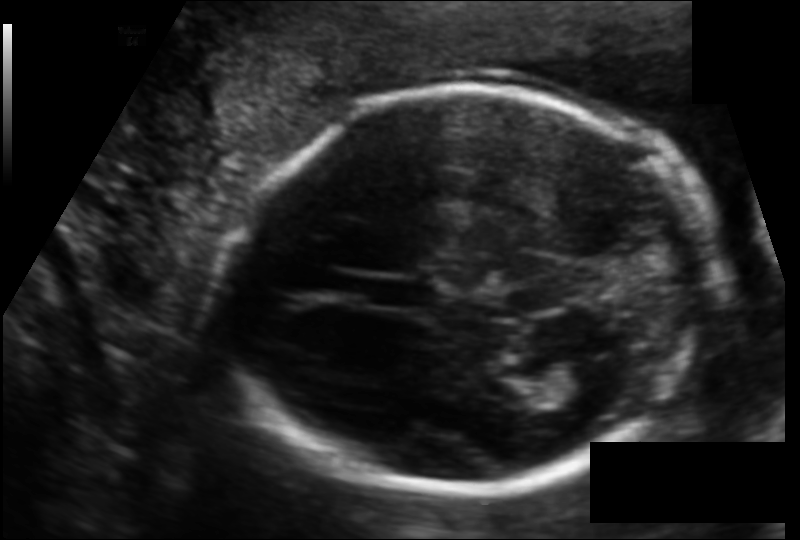
Fetal head ultrasound. Image width: 95.3 mm. Locate the fetal head.

Head: [232,83,717,491]